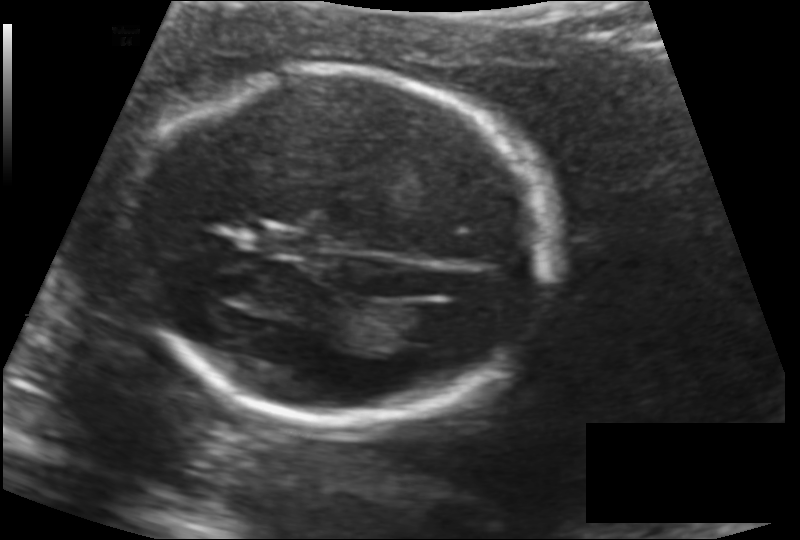
Fetal head ultrasound. Image width: 105.6 mm. Where is the lateral ventricle?

Lateral ventricle bounding box: [393,303,454,343]